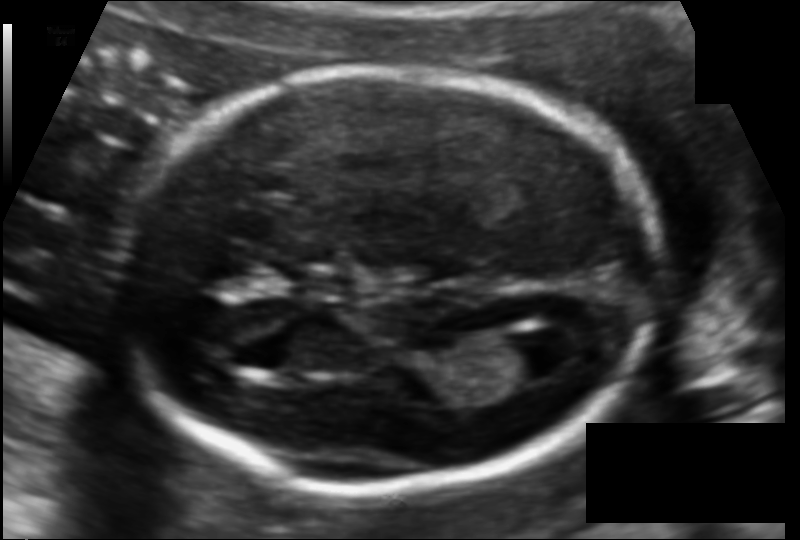
Fetal head ultrasound. Image width: 85.9 mm. Give [x1,y1,x2,y2] bounding boxes for each visible structure among: fetal head, CSP, LV.

Head: [113,70,660,488]
Lateral ventricle: [485,322,573,392]